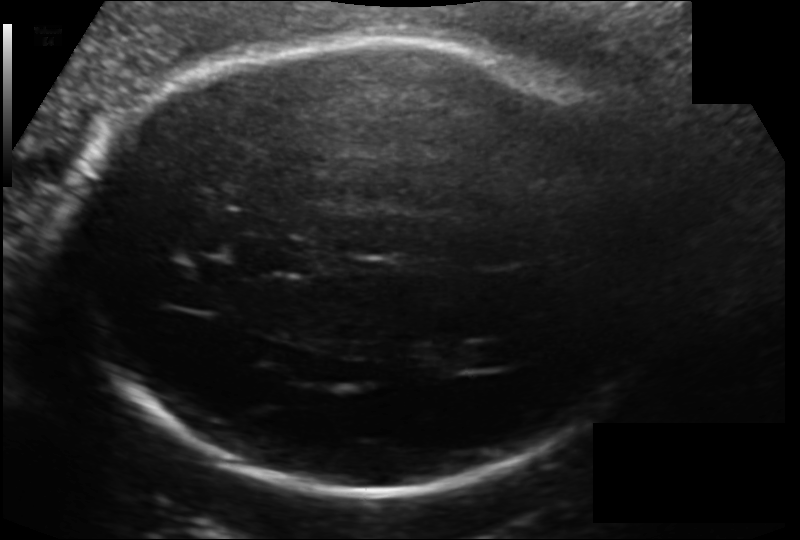
Fetal head ultrasound. Image width: 123.2 mm. Locate the cavum septum pellucidum.

CSP: [255,233,320,279]